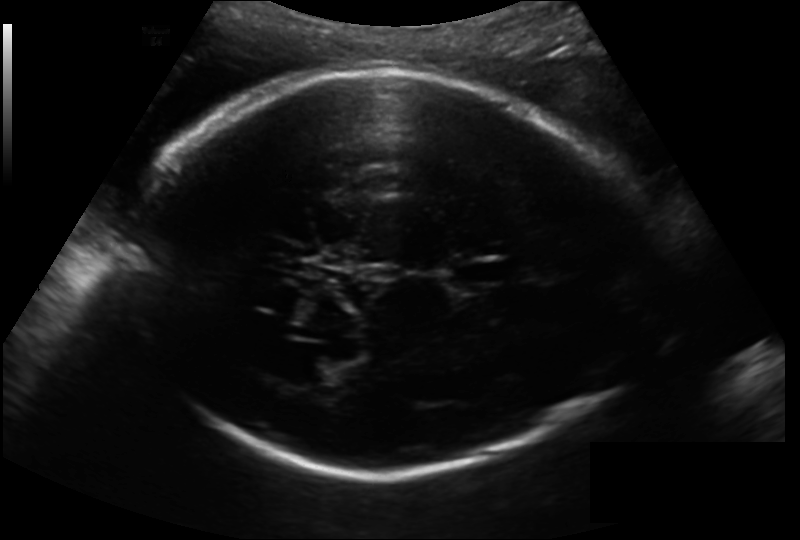
In this fetal head ultrasound, give bounding boxes for the head outline, cavum septum pellucidum (CSP), and lateral ventricle (LV), where visible. Image width: 154.5 mm.

Head: [124,71,656,477]
CSP: [450,258,507,287]
Lateral ventricle: [290,355,342,385]